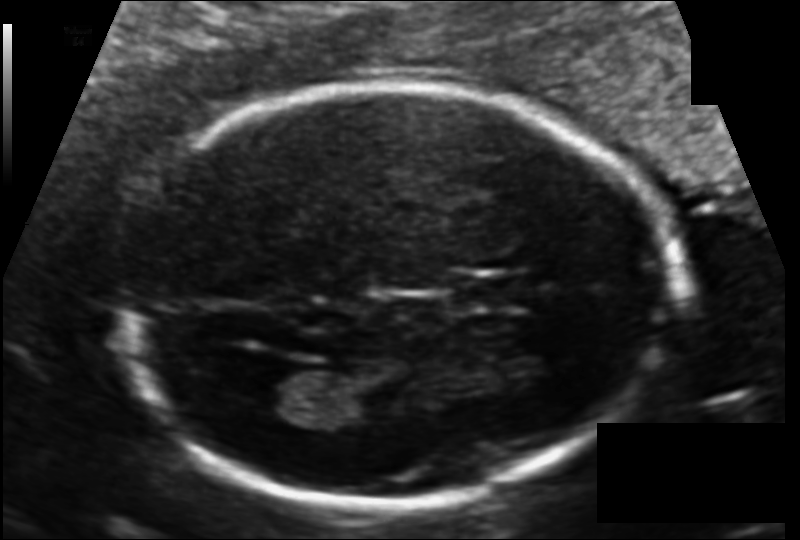
Fetal head ultrasound. Image width: 90.0 mm. Locate the lateral ventricle.

Lateral ventricle: [237,355,337,430]